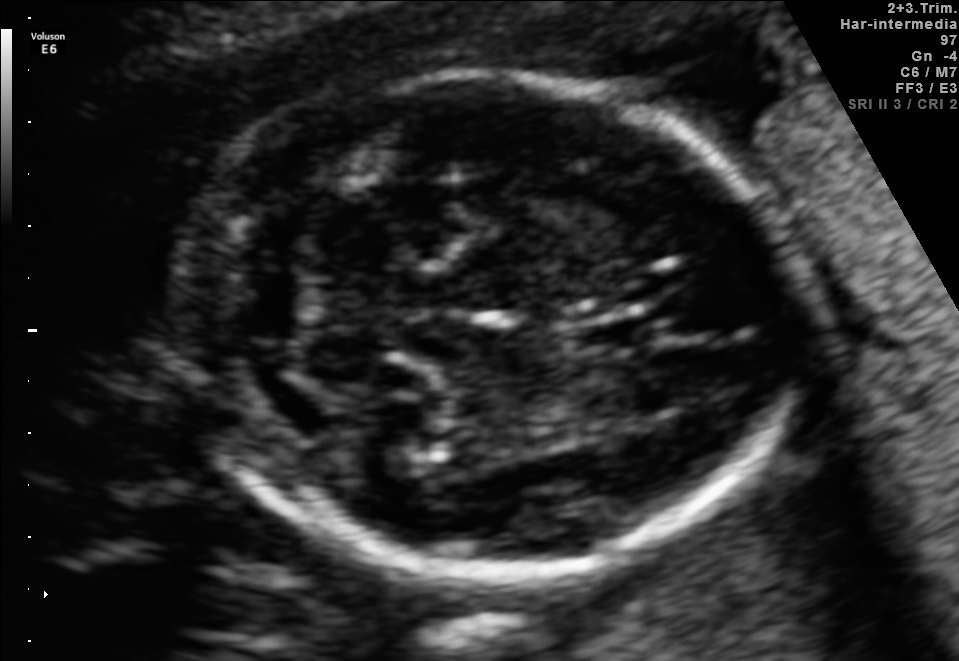
In this fetal brain, trans-cerebellum plane, give bounding boxes for the head outline, cavum septum pellucidum (CSP), and lateral ventricle (LV), where visible.

Head: [177,73,788,574]
CSP: [565,305,656,365]